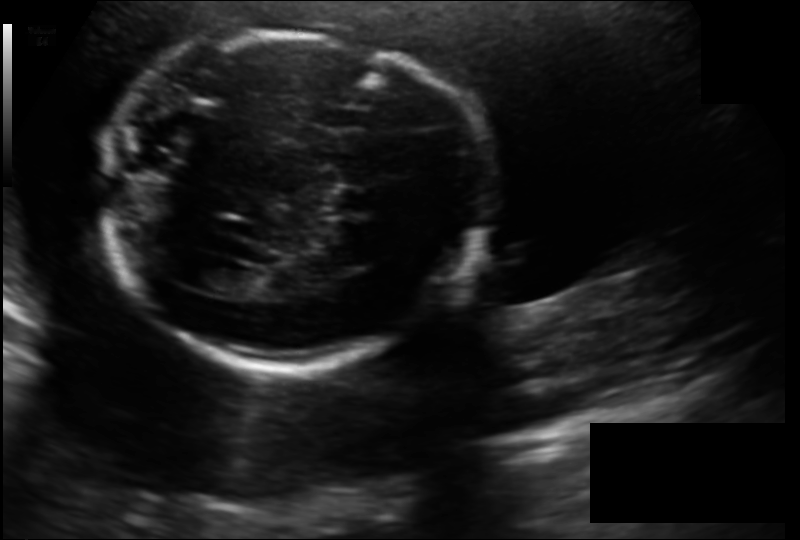
Fetal head ultrasound. Image width: 126.7 mm. Give [x1,y1,x2,y2] bounding boxes for each visible structure among: fetal head, CSP, LV.

Head: [98,34,486,367]
CSP: [327,187,374,216]
Lateral ventricle: [191,260,244,297]